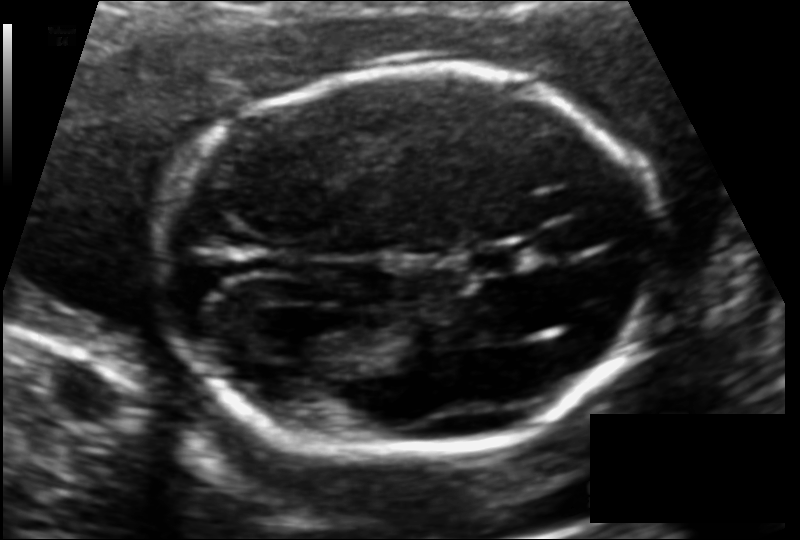
Fetal head ultrasound. Image width: 93.1 mm. Locate the fetal head and, if visible, the cavum septum pellucidum (CSP) and lateral ventricle (LV). Give bounding boxes as [x1,y1,x2,y2].

Head: [159,72,661,453]
CSP: [467,243,524,275]
Lateral ventricle: [273,308,348,360]